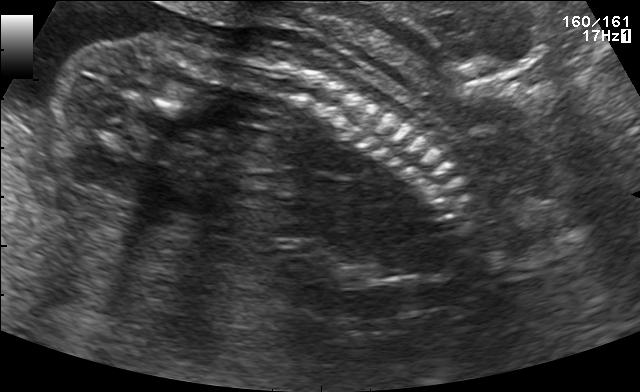
Identify the standard plane in this ultrasound image: fetal abdomen, fetal brain, fetal femur, fetal thorax, maternal cervix, or other. If it's fetal brain and one of the three standard brain planes (trans-thalamic, trans-cerebellum, trans-ventricular), name which.

Other